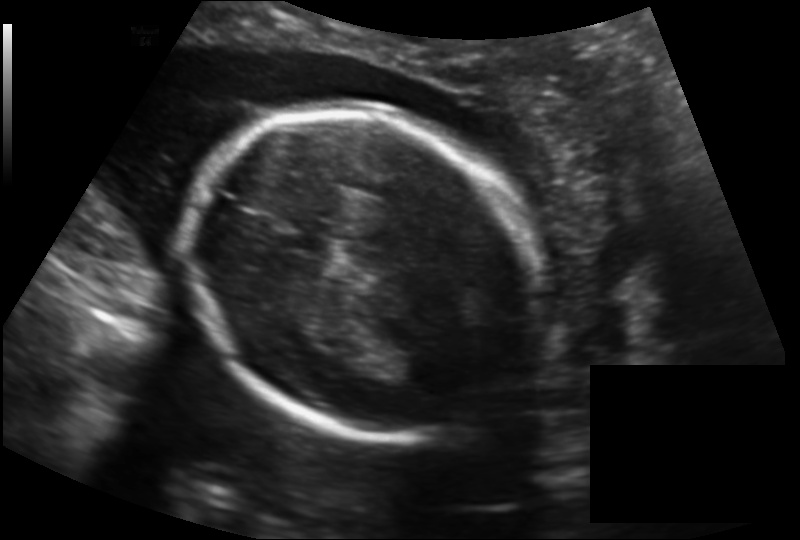
From this fetal ultrasound, estimate the head circumference (image width 131.3 mm).

Head circumference: 180.1 mm.